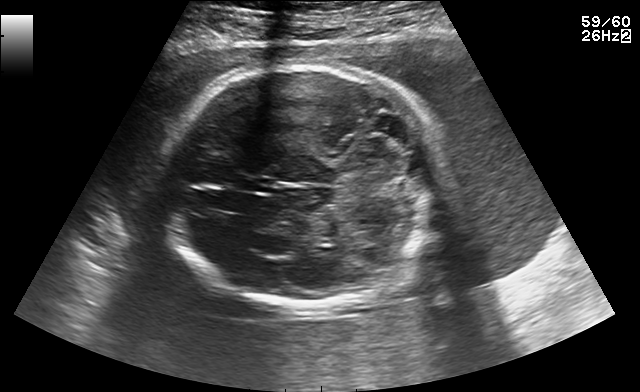
In this fetal brain, trans-cerebellum plane, give bounding boxes for the head outline, cavum septum pellucidum (CSP), and lateral ventricle (LV), where visible.

Head: [161,65,448,306]
CSP: [237,174,273,195]